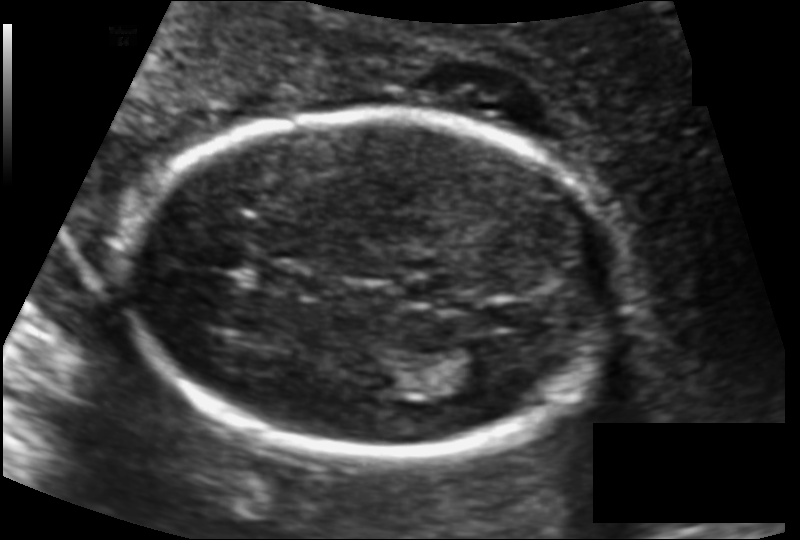
Fetal head ultrasound. Image width: 93.7 mm. Where is the fetal head?

Head bounding box: [130,110,613,456]